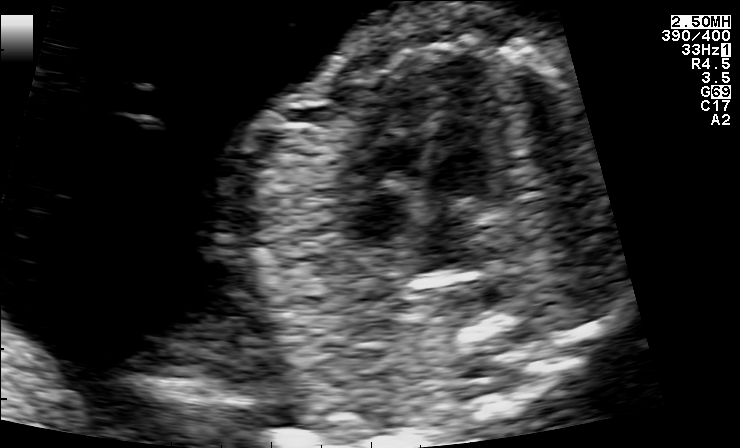
Classify this ultrasound image as one of these — fetal abdomen, fetal brain, fetal femur, fetal thorax, maternal cervix, or other. If it's fetal brain and one of the three standard brain planes (trans-thalamic, trans-cerebellum, trans-ventricular), name which.

Fetal thorax